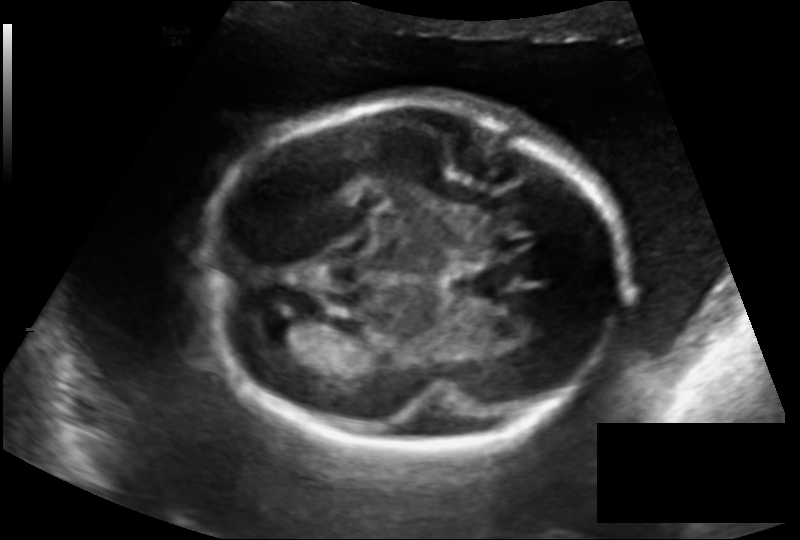
Fetal head ultrasound. Image width: 129.7 mm. Locate the fetal head.

Head: [207,97,620,454]